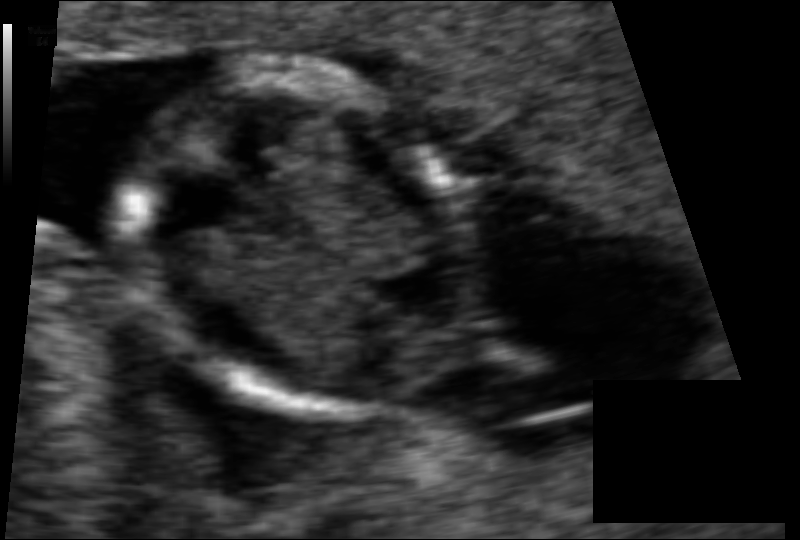
Fetal head ultrasound. Image width: 52.2 mm. Give [x1,y1,x2,y2] bounding boxes for each visible structure among: fetal head, CSP, LV.

Head: [126,72,481,421]